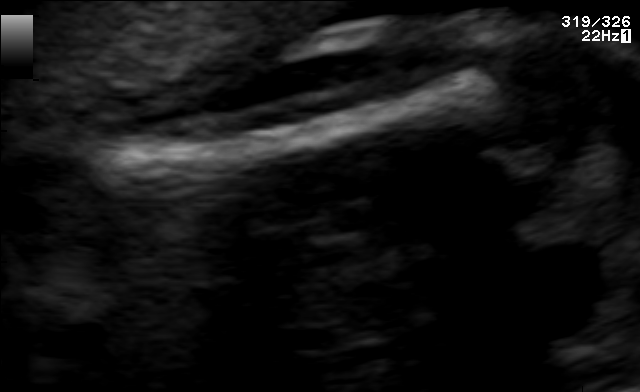
Classify this ultrasound image as one of these — fetal abdomen, fetal brain, fetal femur, fetal thorax, maternal cervix, or other. If it's fetal brain and one of the three standard brain planes (trans-thalamic, trans-cerebellum, trans-ventricular), name which.

Fetal femur